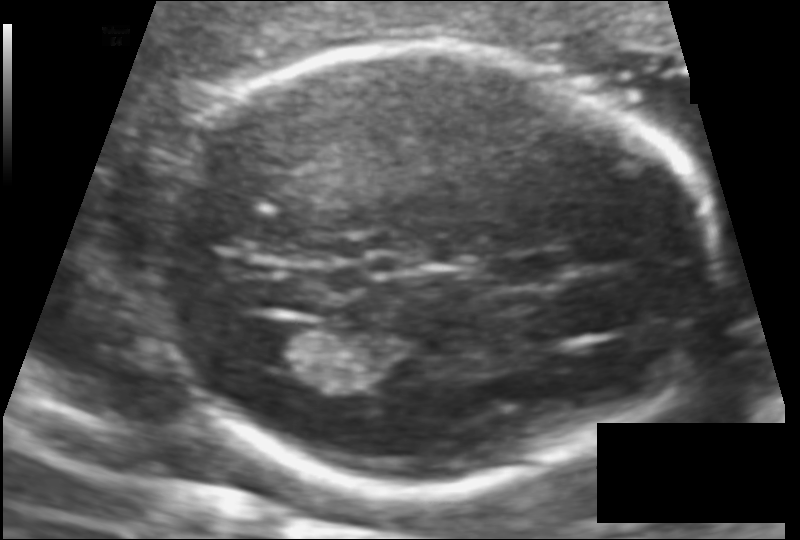
In this fetal head ultrasound, give the bounding box of the cavum septum pellucidum. Image width: 84.7 mm.

[487,247,574,293]